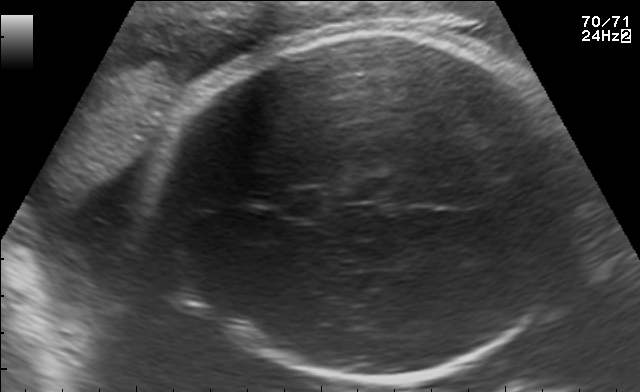
Fetal brain, trans-thalamic plane. Locate the cavum septum pellucidum.

CSP: [275,188,325,219]